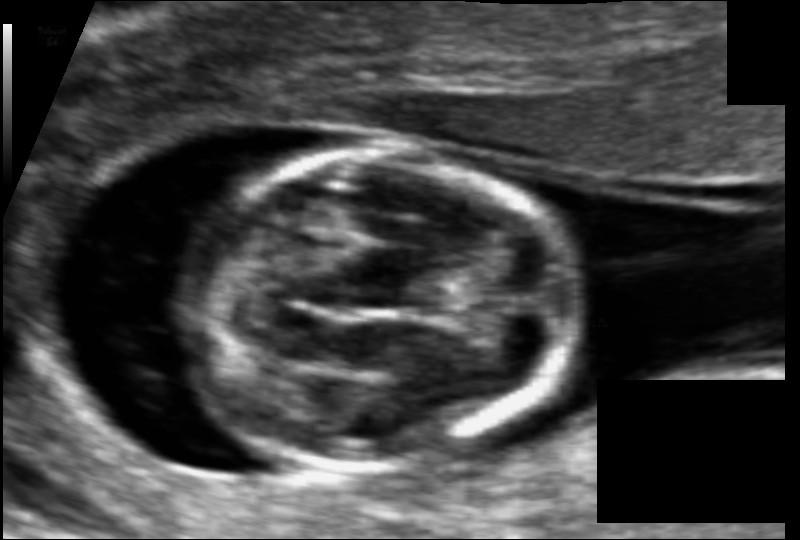
Fetal head ultrasound. Image width: 53.6 mm. Locate the fetal head and, if visible, the cavum septum pellucidum (CSP) and lateral ventricle (LV). Give bounding boxes as [x1,y1,x2,y2].

Head: [186,154,567,469]